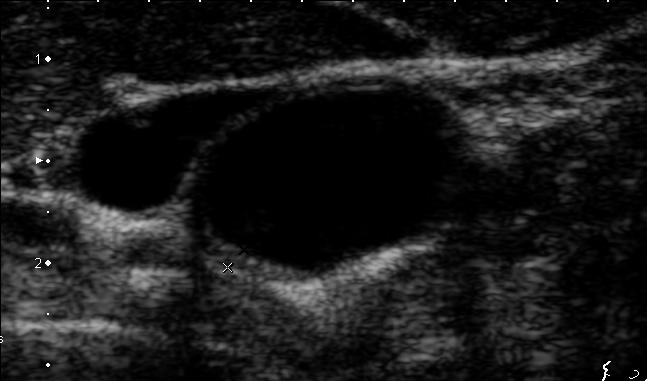
Identify the standard plane in this ultrasound image: fetal abdomen, fetal brain, fetal femur, fetal thorax, maternal cervix, or other. If it's fetal brain and one of the three standard brain planes (trans-thalamic, trans-cerebellum, trans-ventricular), name which.

Other